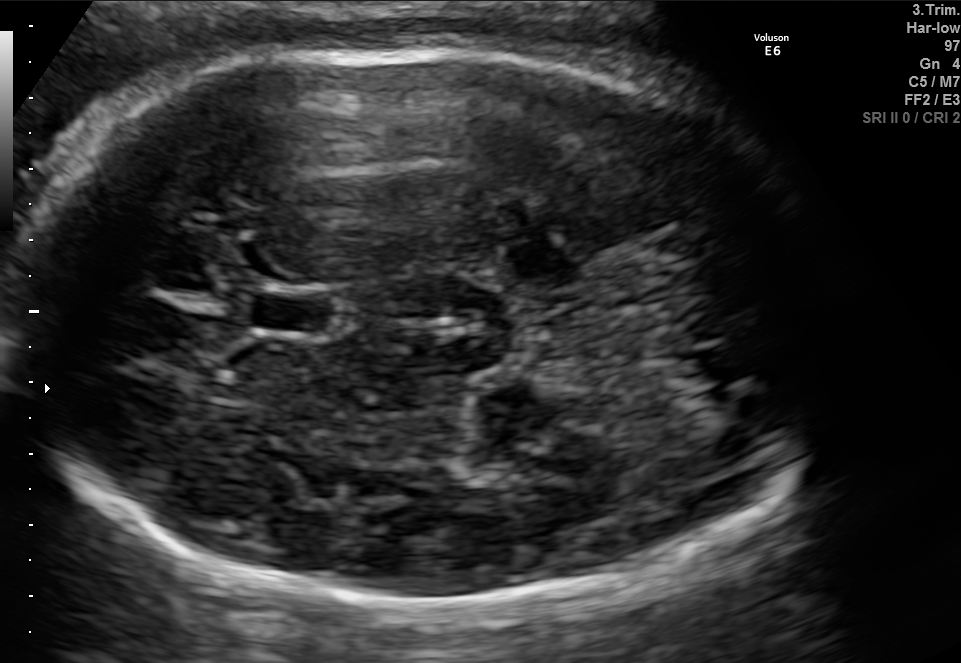
Fetal brain, trans-thalamic plane. Where is the cavum septum pellucidum?

CSP bounding box: [251,293,329,334]